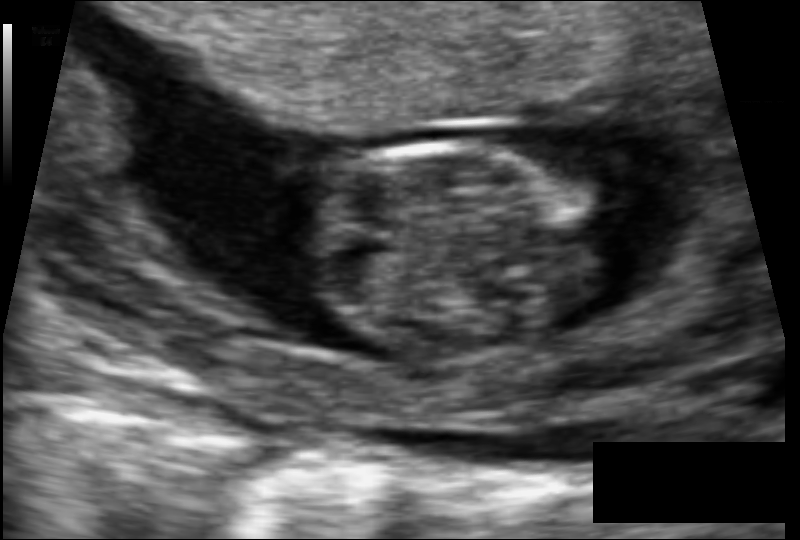
Fetal head ultrasound. Image width: 61.8 mm. Give [x1,y1,x2,y2] bounding boxes for each visible structure among: fetal head, CSP, LV.

Head: [304,141,603,356]